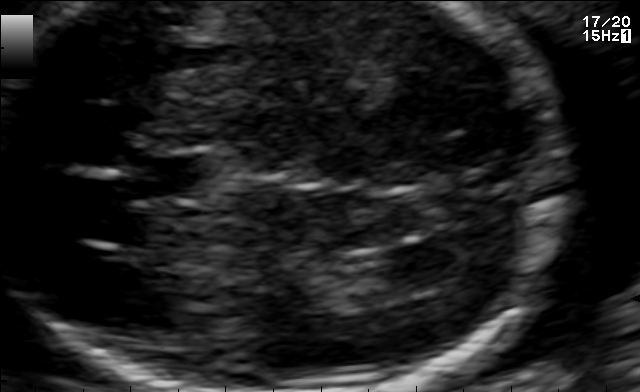
Fetal brain, trans-ventricular plane. Locate the cavum septum pellucidum.

CSP: [130,157,201,197]